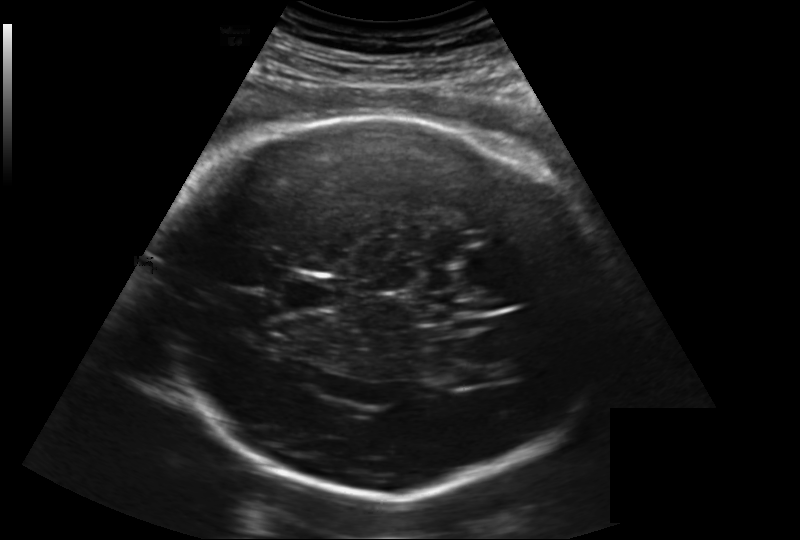
Fetal head ultrasound. Image width: 175.3 mm. Where is the lateral ventricle?

Lateral ventricle bounding box: [439,347,500,390]